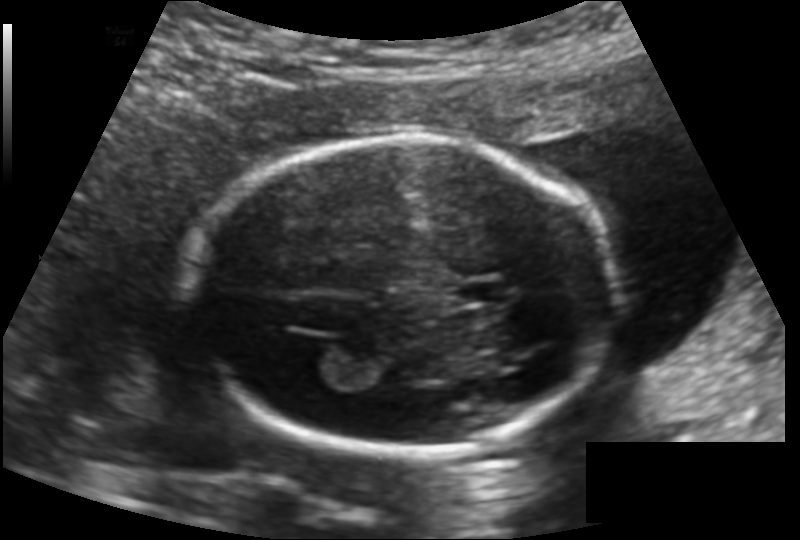
Fetal head ultrasound. Image width: 109.1 mm. Where is the lateral ventricle?

Lateral ventricle bounding box: [284,331,341,374]